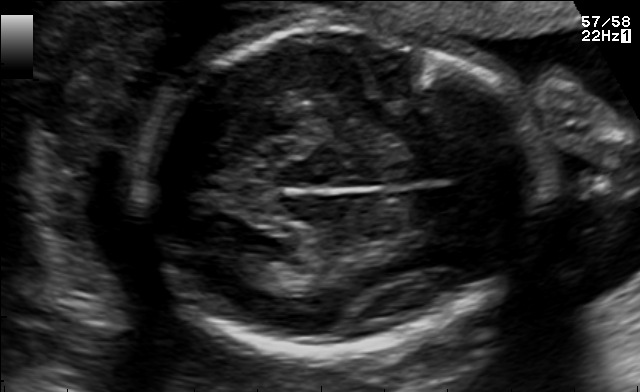
Fetal brain, trans-thalamic plane. Give [x1,y1,x2,y2] bounding boxes for each visible structure among: fetal head, CSP, LV.

Head: [143,24,522,353]